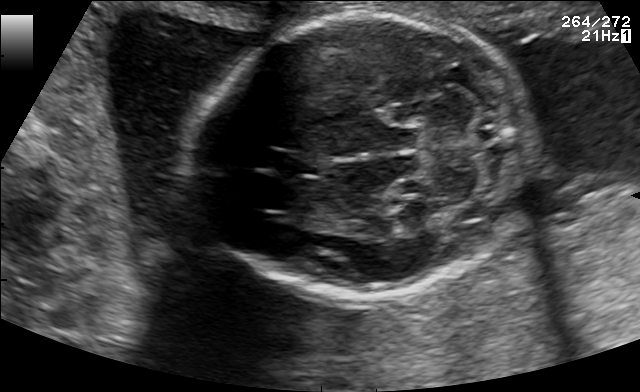
Classify this ultrasound image as one of these — fetal abdomen, fetal brain, fetal femur, fetal thorax, maternal cervix, or other. If it's fetal brain and one of the three standard brain planes (trans-thalamic, trans-cerebellum, trans-ventricular), name which.

Fetal brain (trans-cerebellum plane)